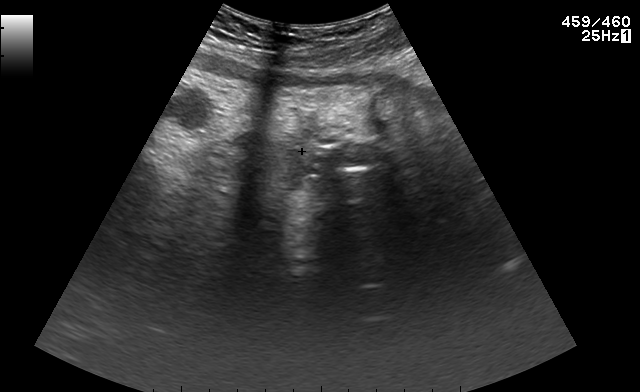
This is a 2D ultrasound frame. Does it show fetal abdomen, fetal brain, fetal femur, fetal thorax, maternal cervix, or other? If it's fetal brain and one of the three standard brain planes (trans-thalamic, trans-cerebellum, trans-ventricular), name which.

Other